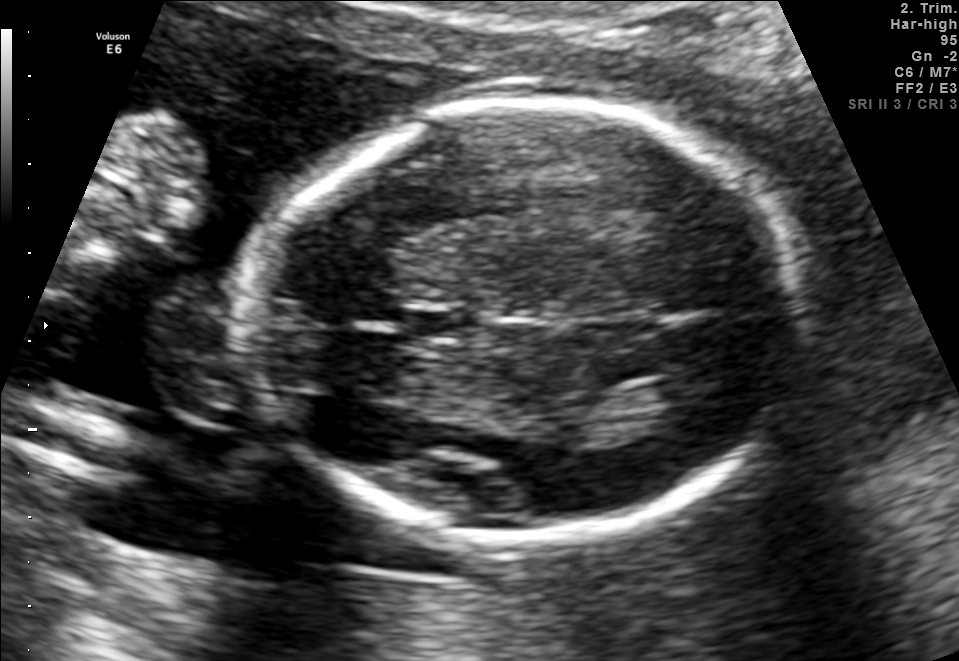
In this fetal brain, trans-thalamic plane, give the bounding box of the lateral ventricle.

[625,370,694,413]